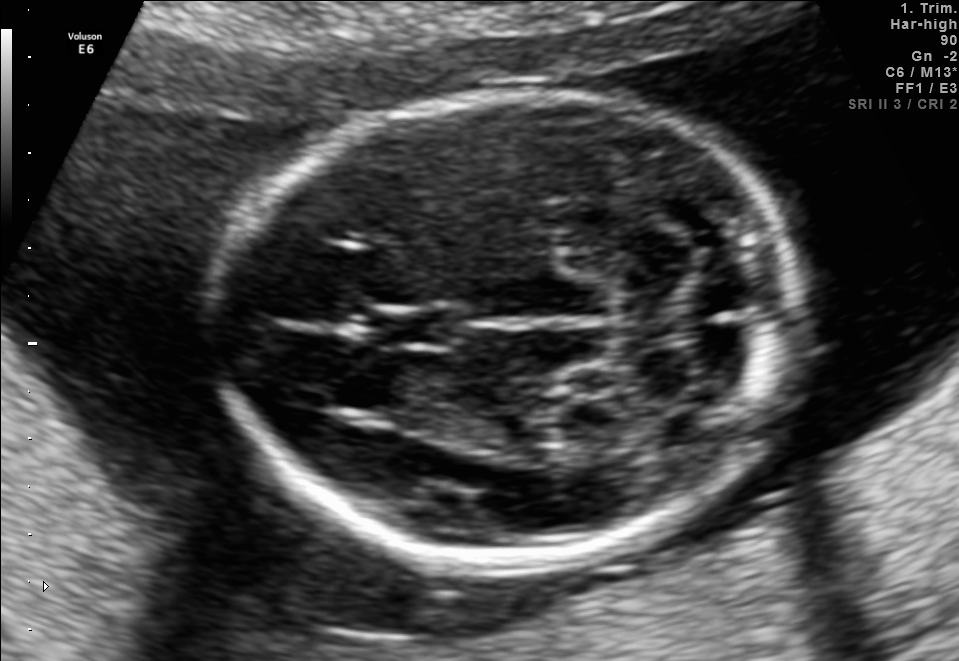
In this fetal brain, trans-cerebellum plane, give the bounding box of the cavum septum pellucidum.

[378,307,462,348]